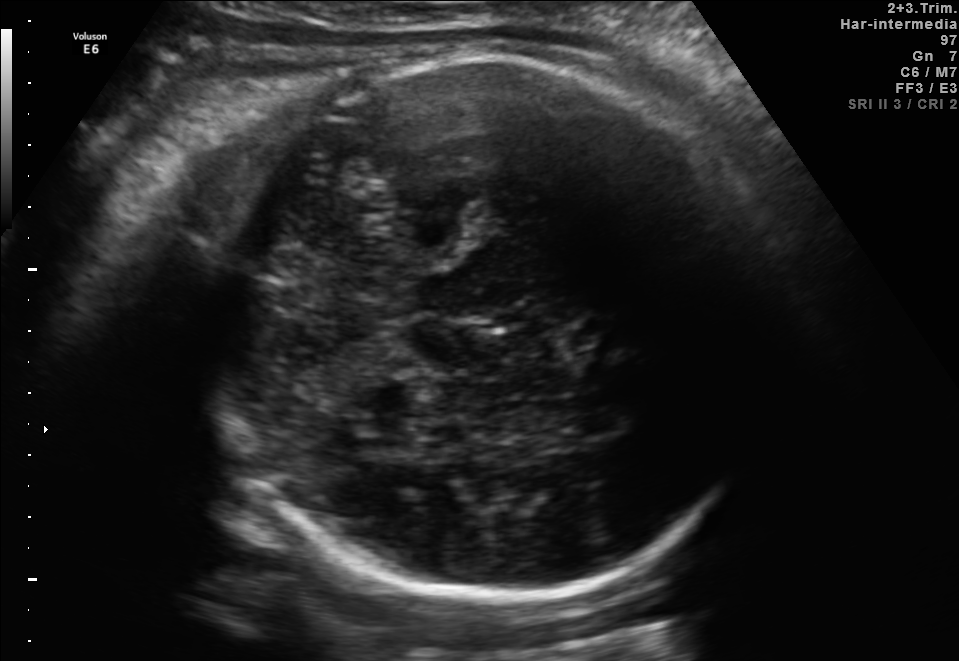
Fetal brain, trans-cerebellum plane. Locate the fetal head and, if visible, the cavum septum pellucidum (CSP) and lateral ventricle (LV). Give bounding boxes as [x1,y1,x2,y2].

Head: [214,57,769,602]